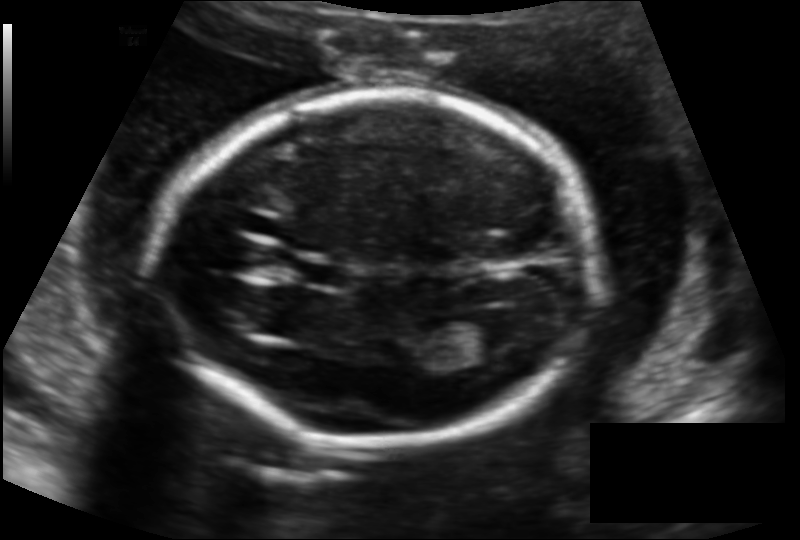
Fetal head ultrasound. Image width: 108.6 mm. Locate the cavum septum pellucidum.

CSP: [300,258,352,291]